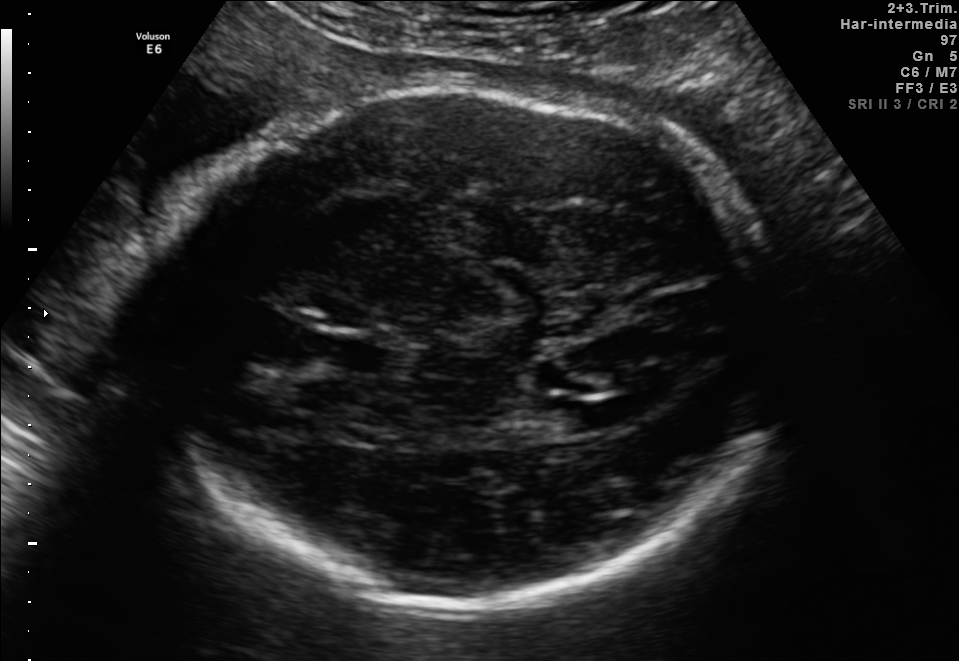
In this fetal brain, trans-ventricular plane, give bounding boxes for the head outline, cavum septum pellucidum (CSP), and lateral ventricle (LV), where visible.

Head: [132,75,797,606]
CSP: [304,332,367,372]
Lateral ventricle: [560,396,624,436]